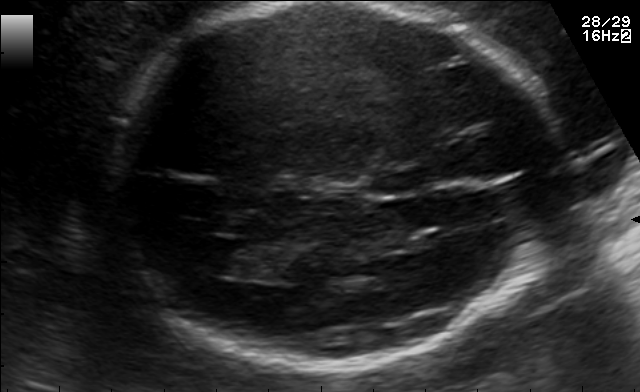
Fetal brain, trans-ventricular plane. Where is the cavum septum pellucidum?

CSP bounding box: [371,168,425,198]